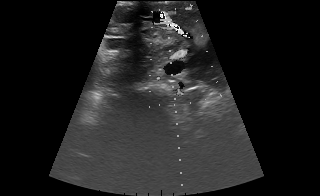
Identify the standard plane in this ultrasound image: fetal abdomen, fetal brain, fetal femur, fetal thorax, maternal cervix, or other. If it's fetal brain and one of the three standard brain planes (trans-thalamic, trans-cerebellum, trans-ventricular), name which.

Other